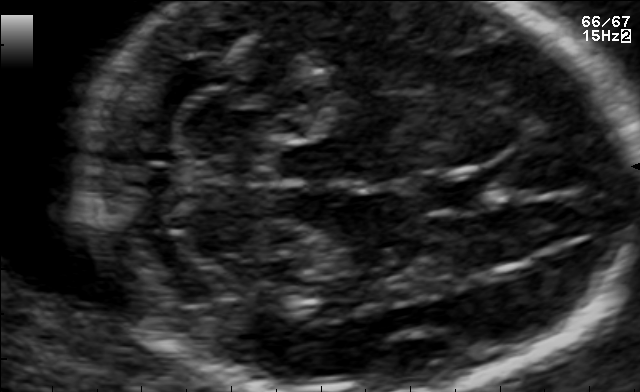
In this fetal brain, trans-cerebellum plane, give the bounding box of the cavum septum pellucidum.

[415,163,504,219]